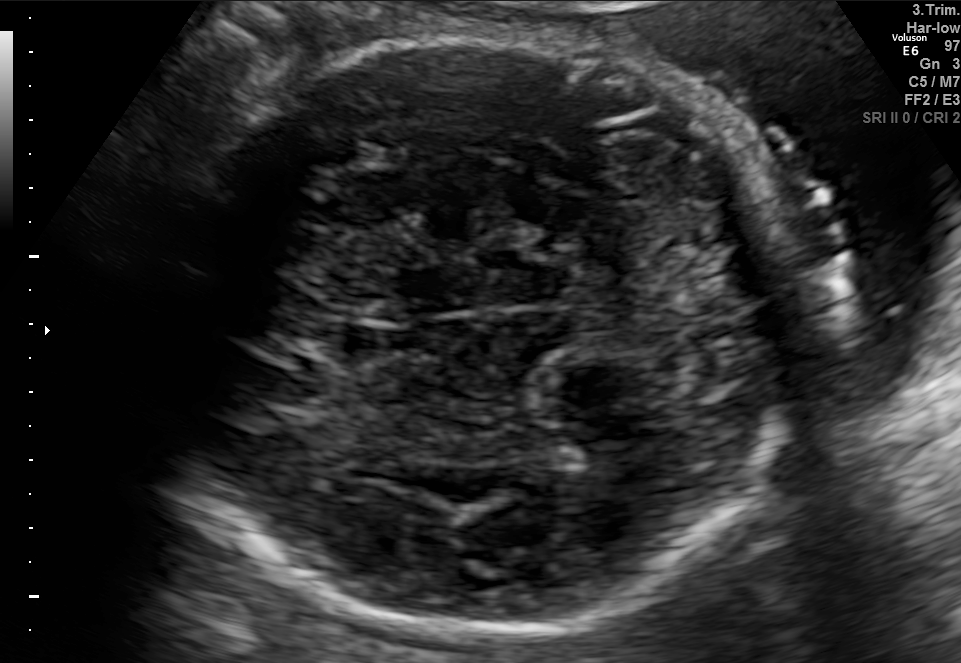
In this fetal brain, trans-thalamic plane, give the bounding box of the fetal head.

[164,29,795,626]